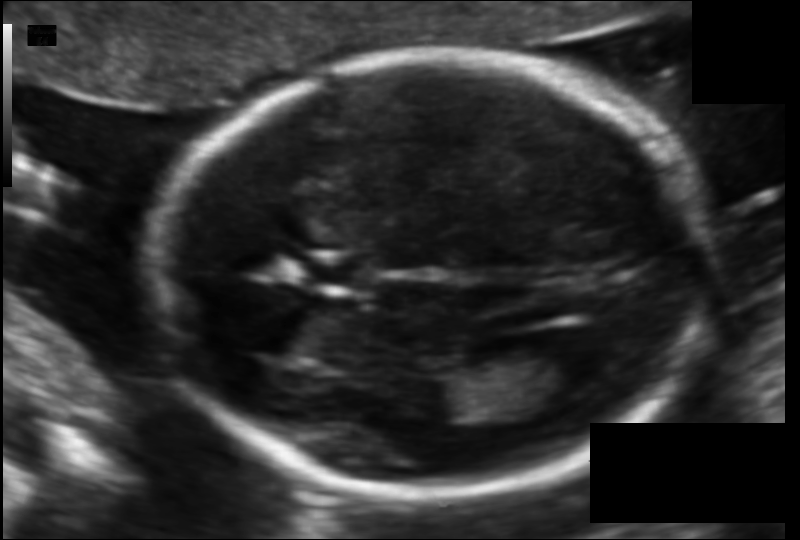
Estimate the fetal head circumference from this 2D ultrasound.

Head circumference: 171.0 mm (image width 83.8 mm).